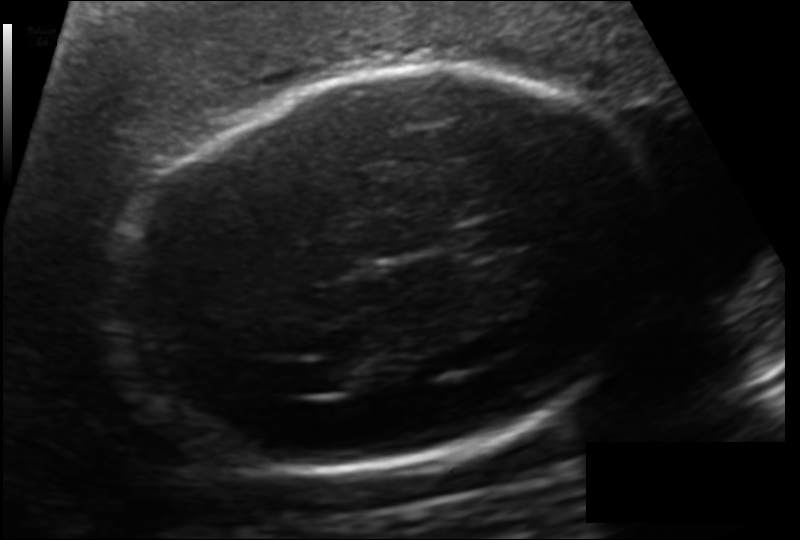
Fetal head ultrasound. Image width: 120.9 mm. Locate the lateral ventricle.

Lateral ventricle: [309,360,365,392]